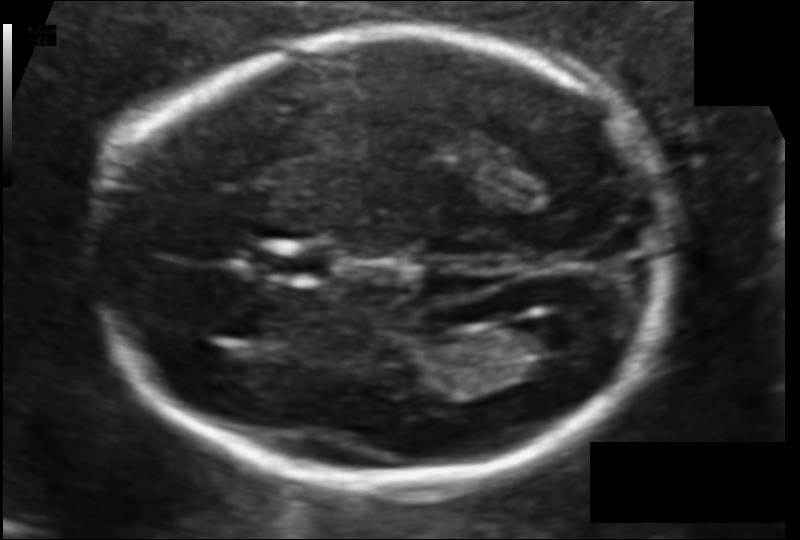
Fetal head ultrasound. Image width: 85.0 mm. Locate the cavum septum pellucidum.

CSP: [251,245,329,284]